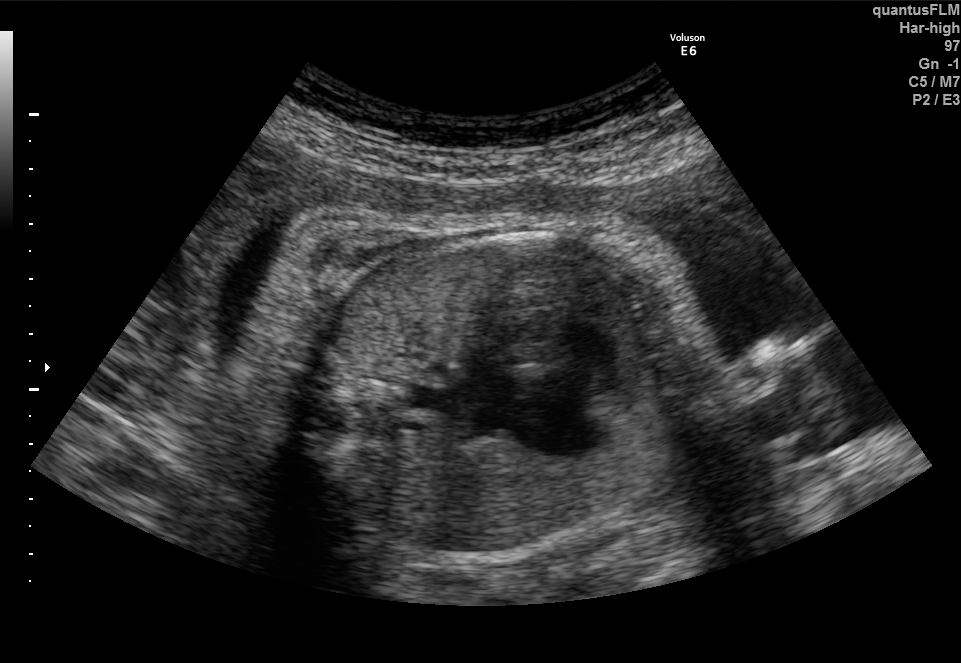
Which standard ultrasound plane is shown: fetal abdomen, fetal brain, fetal femur, fetal thorax, maternal cervix, or other? If it's fetal brain and one of the three standard brain planes (trans-thalamic, trans-cerebellum, trans-ventricular), name which.

Fetal thorax